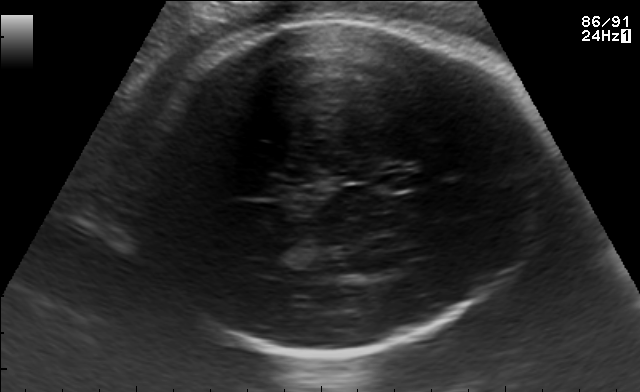
Fetal brain, trans-thalamic plane. Where is the cavum septum pellucidum?

CSP bounding box: [380,167,426,194]